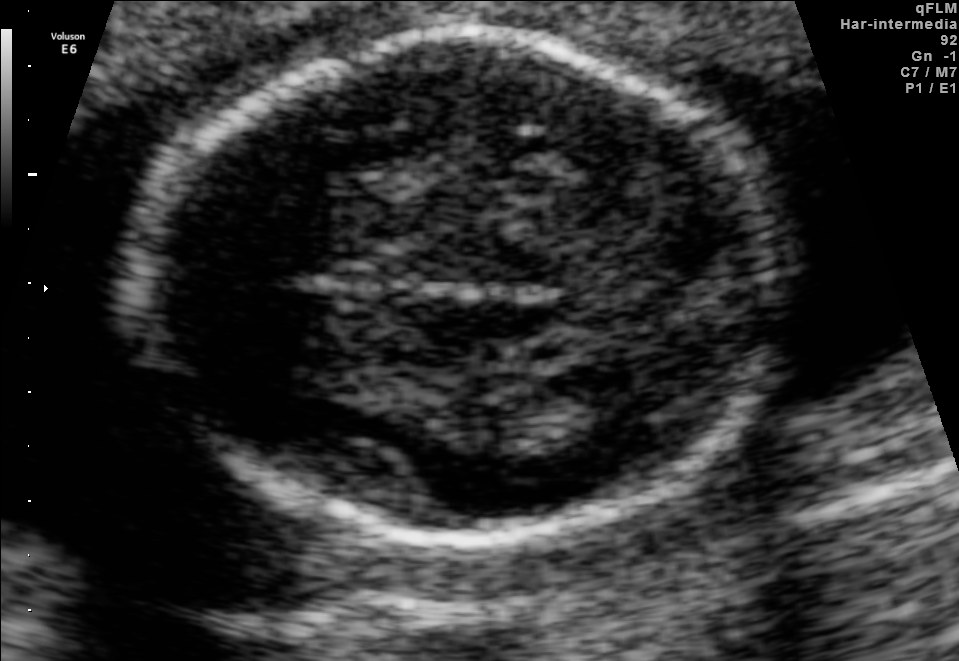
Fetal brain, trans-thalamic plane. Locate the fetal head.

Head: [130,30,785,541]